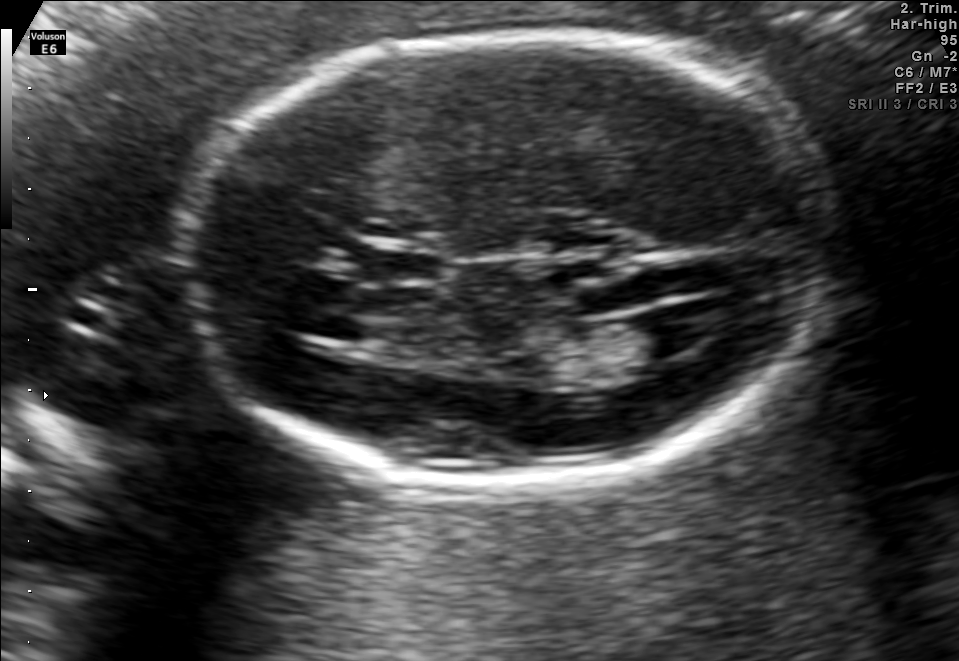
Which standard ultrasound plane is shown: fetal abdomen, fetal brain, fetal femur, fetal thorax, maternal cervix, or other? If it's fetal brain and one of the three standard brain planes (trans-thalamic, trans-cerebellum, trans-ventricular), name which.

Fetal brain (trans-ventricular plane)